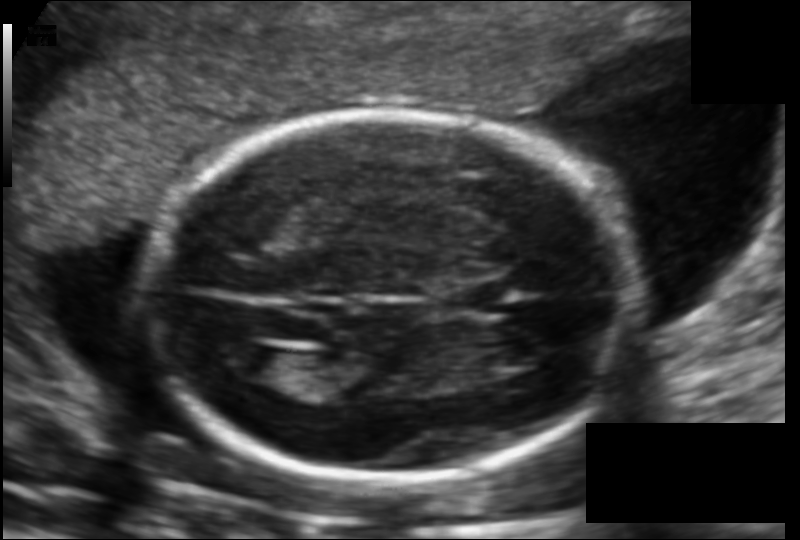
In this fetal head ultrasound, give the bounding box of the fetal head. Image width: 98.4 mm.

[144,113,631,481]